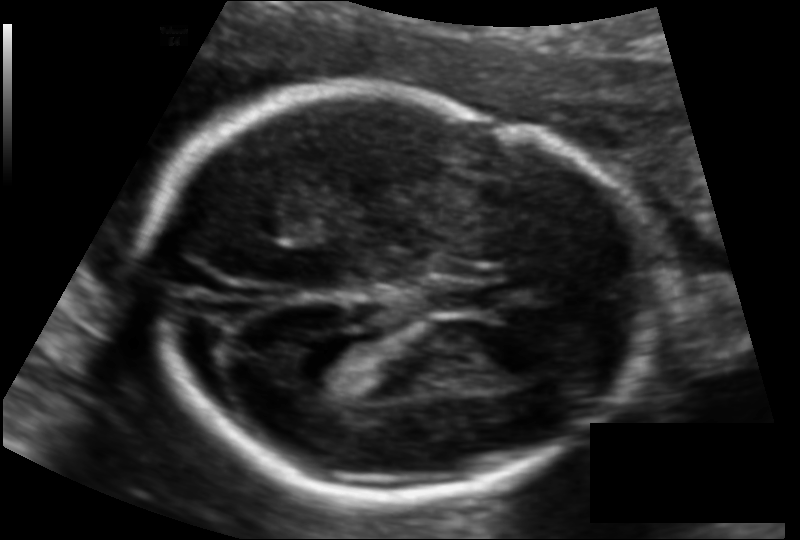
What is the fetal head circumference? Image width is 93.9 mm.

178.0 mm